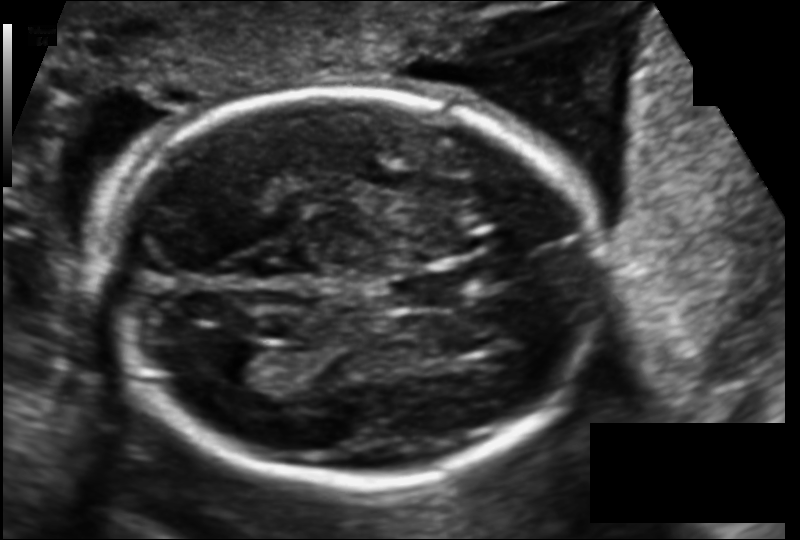
From this fetal ultrasound, estimate the head circumference (image width 104.3 mm).

Head circumference: 189.9 mm.